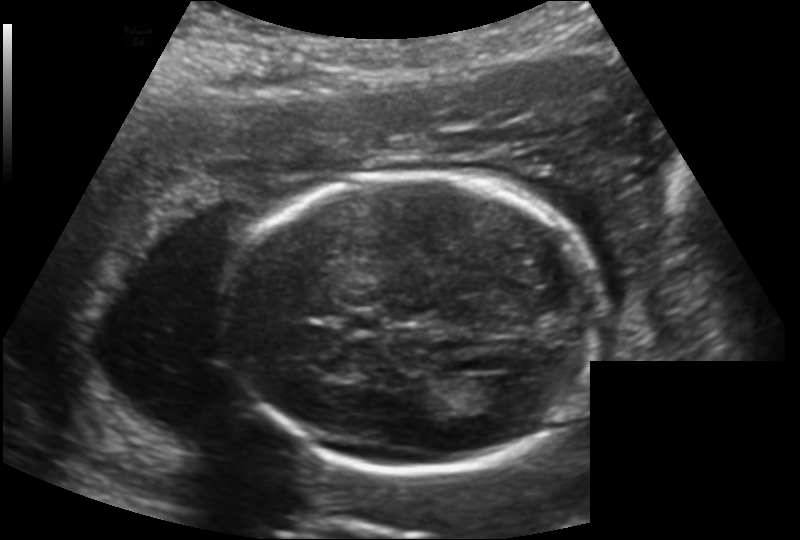
Estimate the fetal head circumference from this 2D ultrasound.

Head circumference: 184.8 mm (image width 135.0 mm).